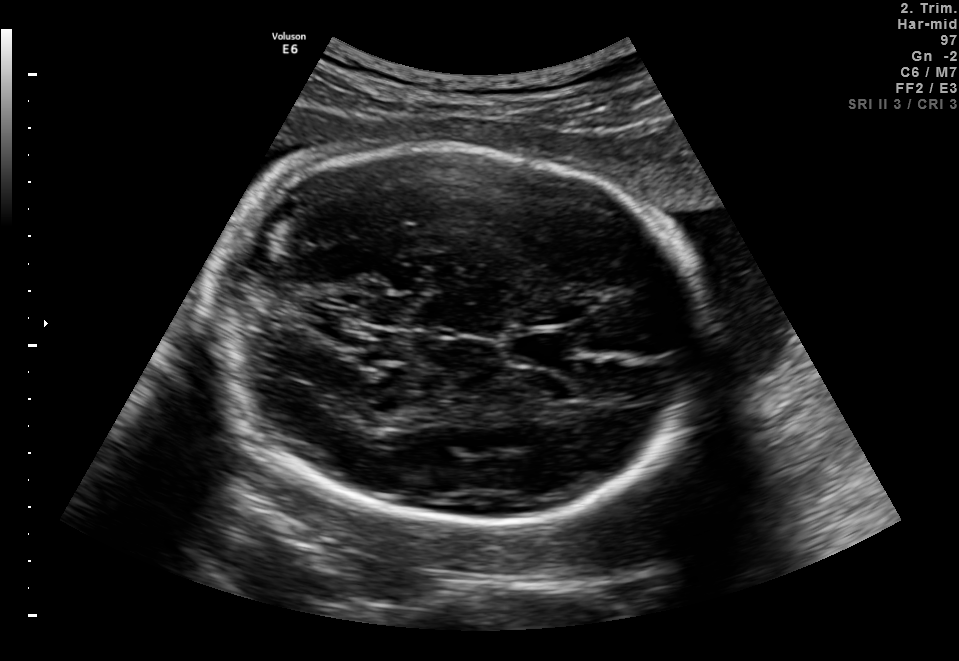
In this fetal brain, trans-thalamic plane, give bounding boxes for the head outline, cavum septum pellucidum (CSP), and lateral ventricle (LV), where visible.

Head: [214,145,719,530]
CSP: [512,333,575,365]